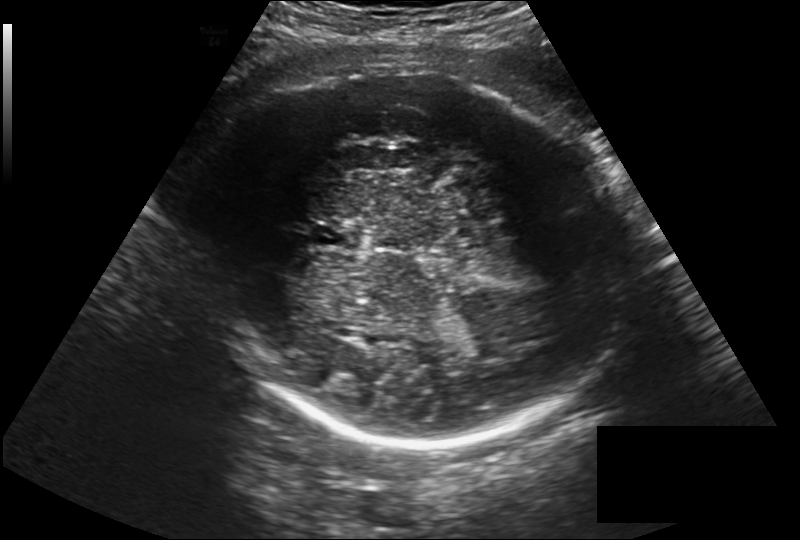
What is the fetal head circumference? Image width is 205.7 mm.

335.0 mm